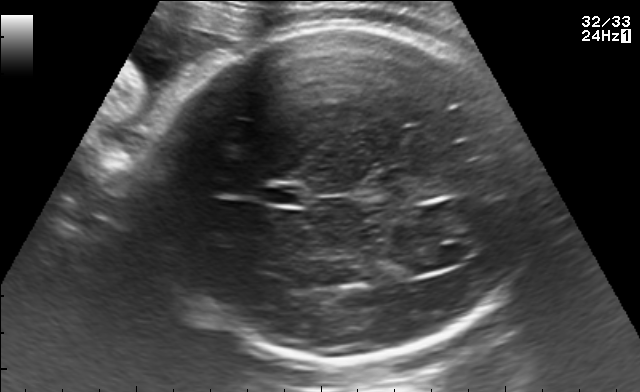
In this fetal brain, trans-ventricular plane, give the bounding box of the cavum septum pellucidum.

[269,186,303,204]